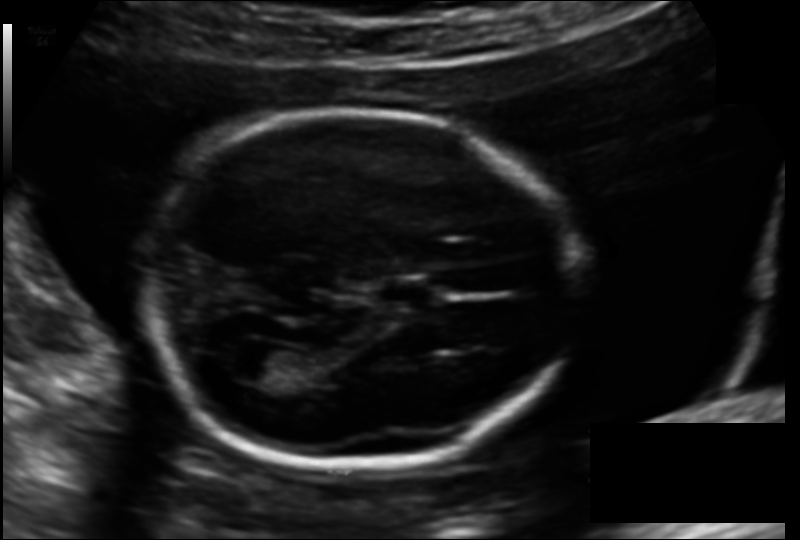
Fetal head ultrasound. Image width: 109.9 mm. Locate the cavum septum pellucidum.

CSP: [378,277,437,304]